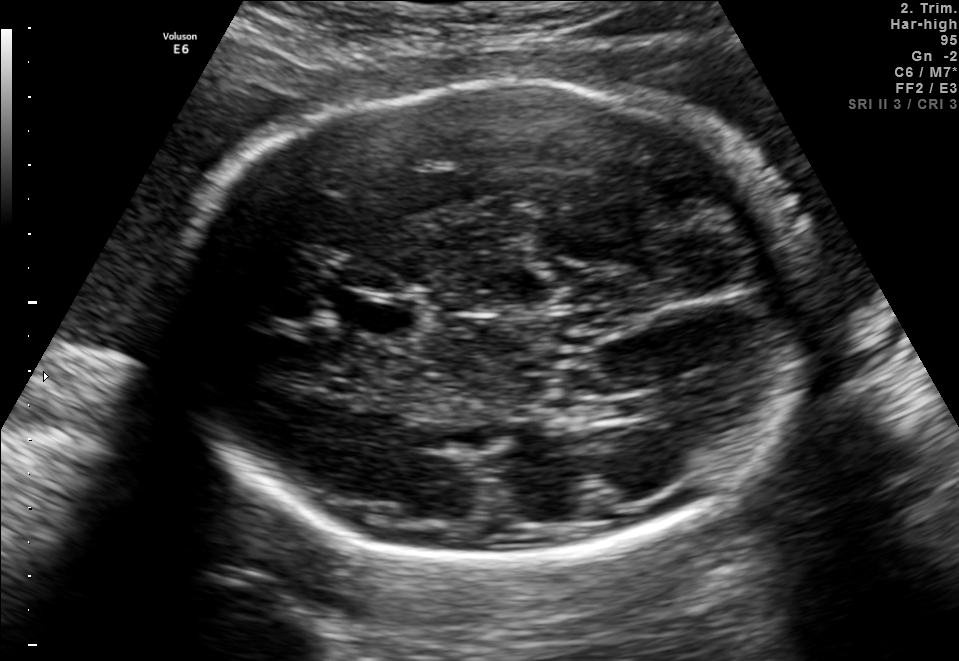
Fetal brain, trans-thalamic plane. Locate the lateral ventricle.

Lateral ventricle: [613,389,663,423]